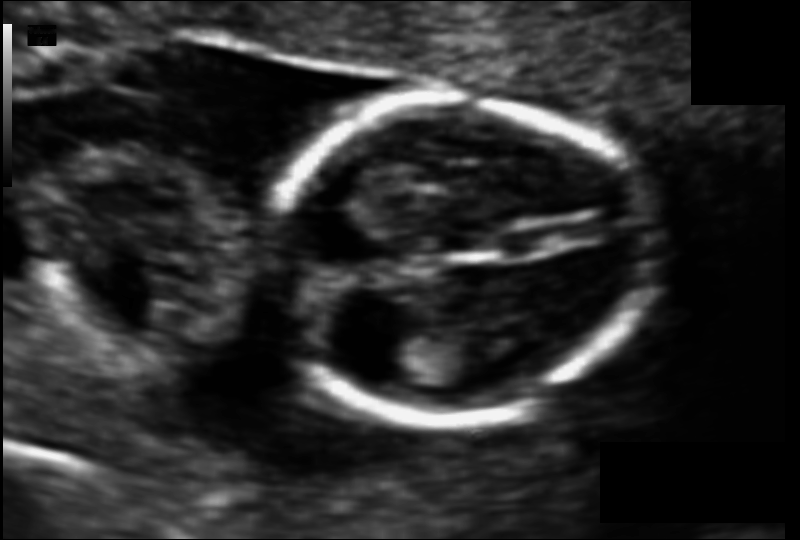
Fetal head ultrasound. Image width: 66.6 mm. Locate the lateral ventricle.

Lateral ventricle: [367,330,432,380]